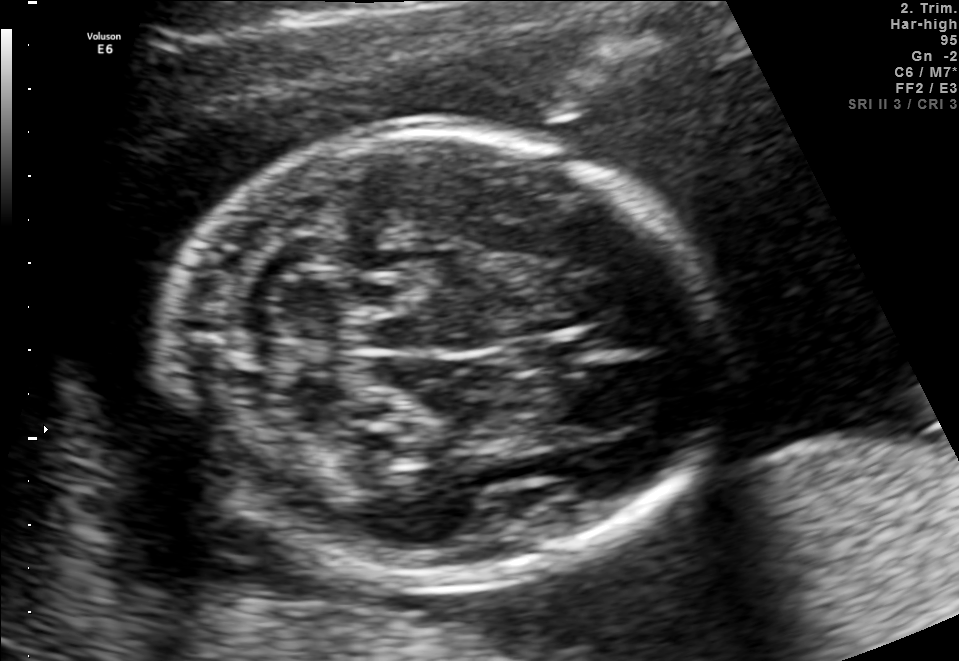
In this fetal brain, trans-cerebellum plane, give bounding boxes for the head outline, cavum septum pellucidum (CSP), and lateral ventricle (LV), where visible.

Head: [174,124,723,579]
CSP: [504,333,574,375]